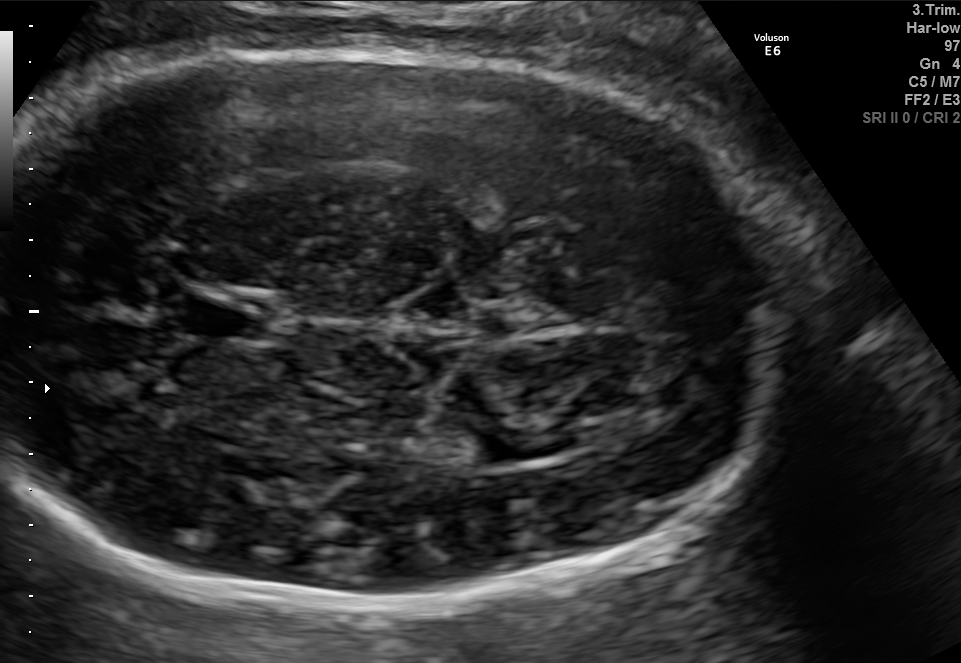
In this fetal brain, trans-thalamic plane, give the bounding box of the fetal head.

[4,49,789,614]